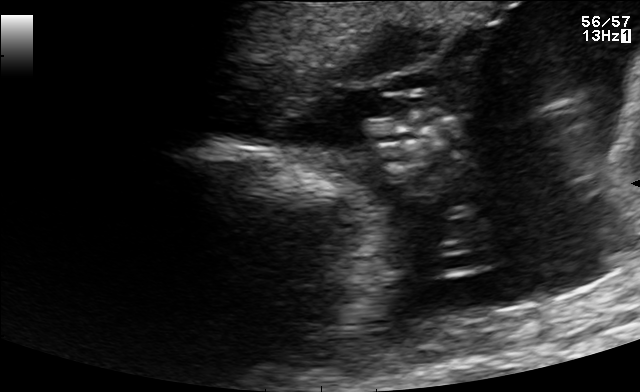
Classify this ultrasound image as one of these — fetal abdomen, fetal brain, fetal femur, fetal thorax, maternal cervix, or other. If it's fetal brain and one of the three standard brain planes (trans-thalamic, trans-cerebellum, trans-ventricular), name which.

Other